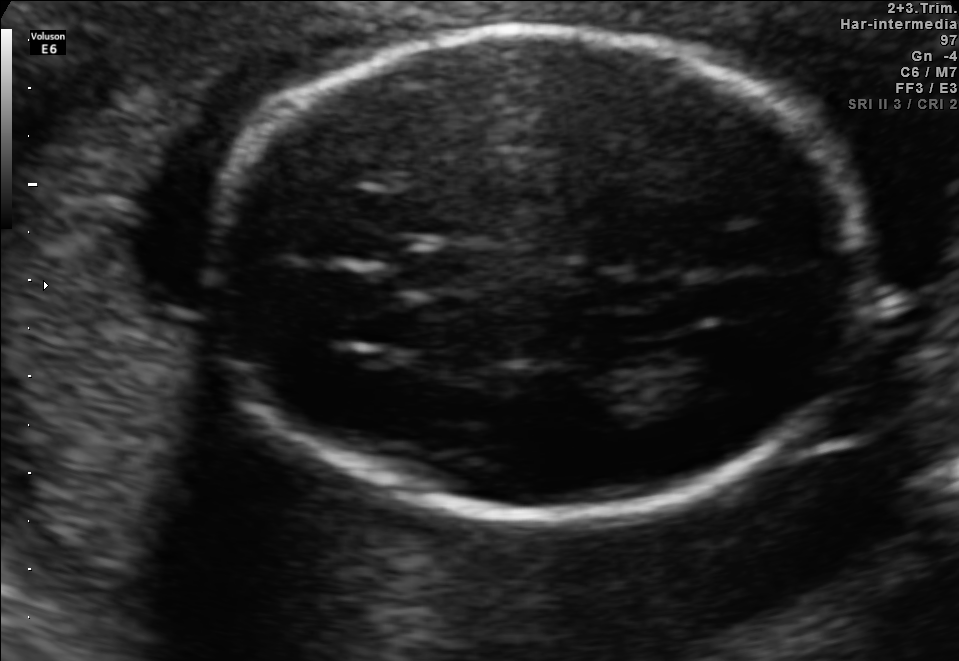
Fetal brain, trans-thalamic plane. Locate the fetal head.

Head: [211,31,862,516]